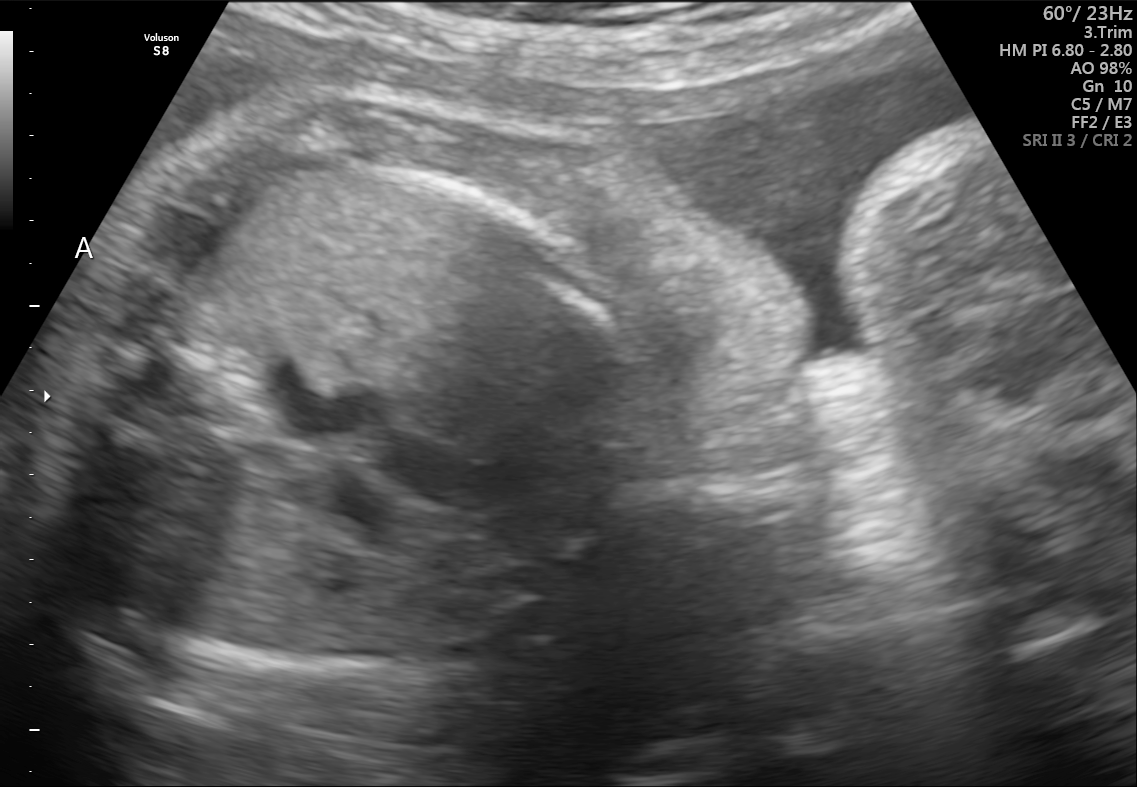
This is a 2D ultrasound frame. Does it show fetal abdomen, fetal brain, fetal femur, fetal thorax, maternal cervix, or other? If it's fetal brain and one of the three standard brain planes (trans-thalamic, trans-cerebellum, trans-ventricular), name which.

Fetal abdomen